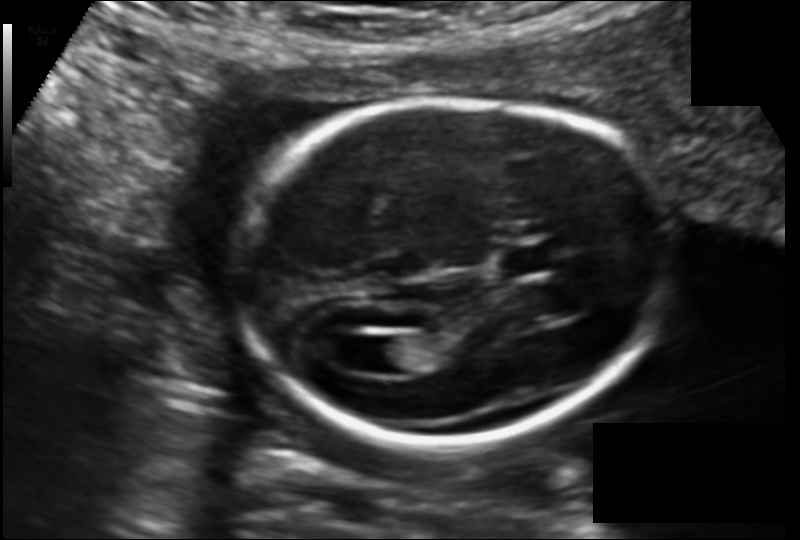
In this fetal head ultrasound, give bounding boxes for the head outline, cavum septum pellucidum (CSP), and lateral ventricle (LV), where visible. Image width: 107.8 mm.

Head: [238,98,669,444]
CSP: [495,239,564,280]
Lateral ventricle: [366,335,420,374]